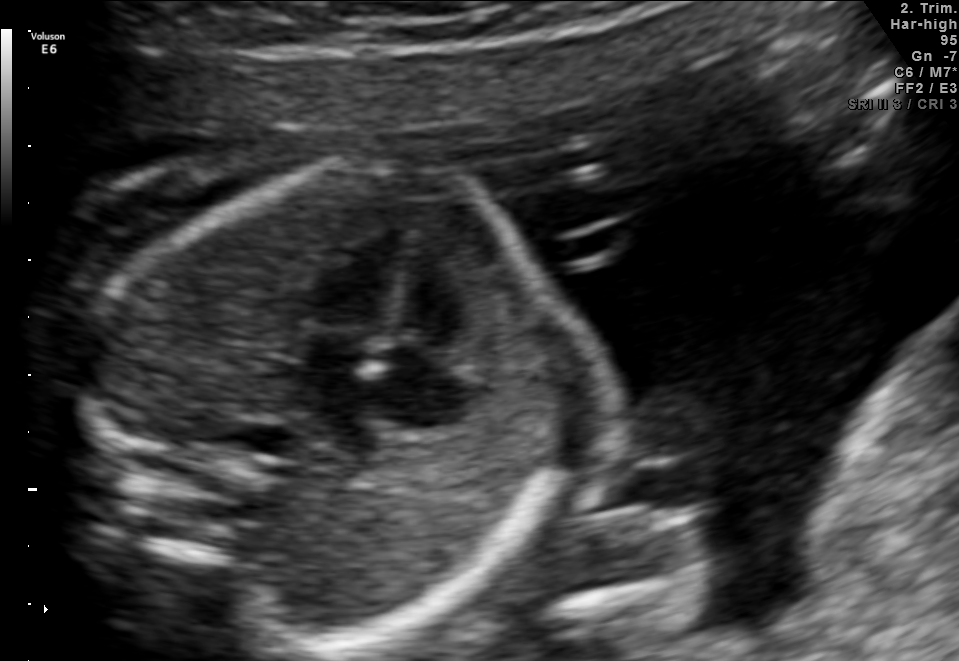
Identify the standard plane in this ultrasound image: fetal abdomen, fetal brain, fetal femur, fetal thorax, maternal cervix, or other. If it's fetal brain and one of the three standard brain planes (trans-thalamic, trans-cerebellum, trans-ventricular), name which.

Fetal thorax